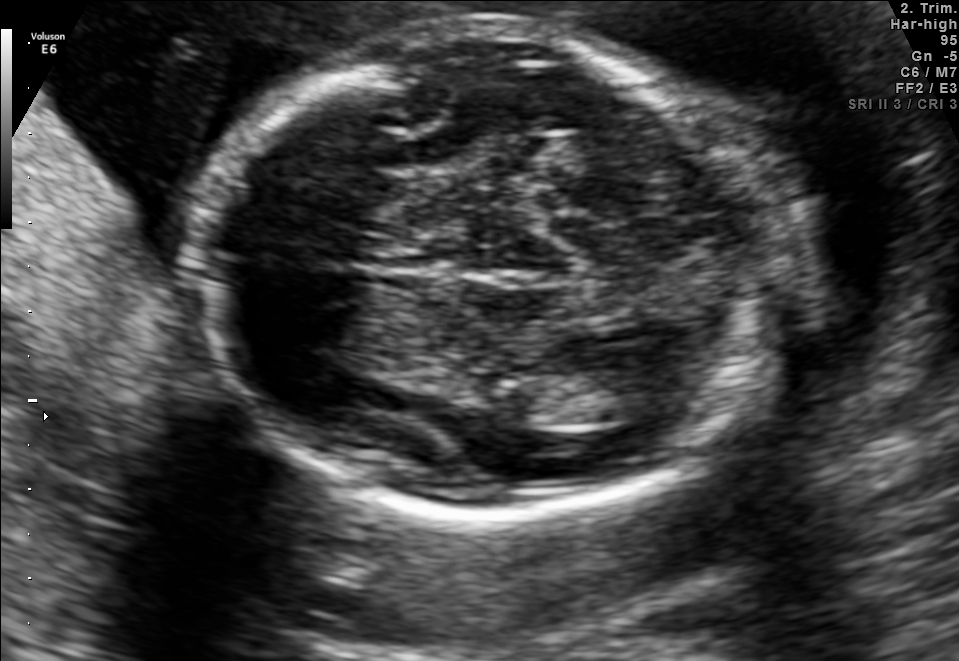
Fetal brain, trans-thalamic plane. Where is the fetal head?

Head bounding box: [198,29,787,512]